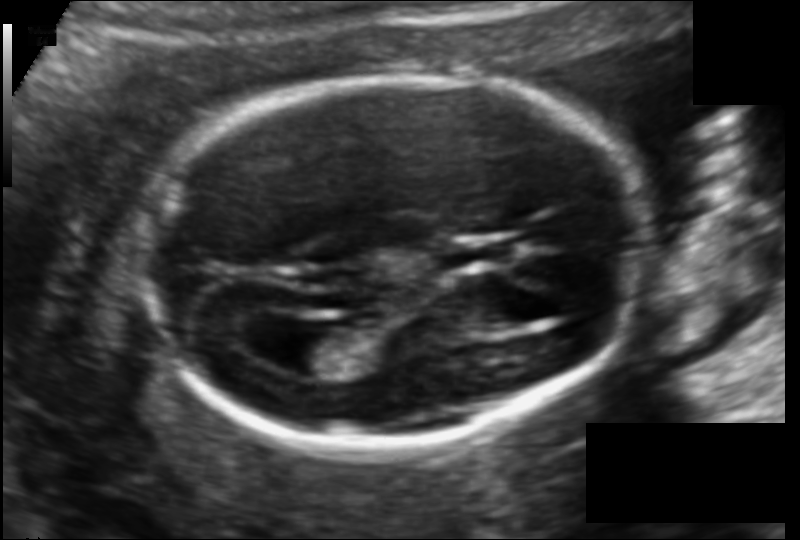
Fetal head ultrasound. Image width: 91.5 mm. Locate the fetal head.

Head: [141,77,646,447]